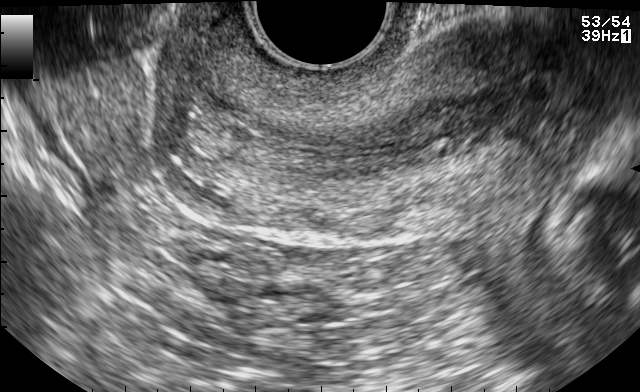
Identify the standard plane in this ultrasound image: fetal abdomen, fetal brain, fetal femur, fetal thorax, maternal cervix, or other. If it's fetal brain and one of the three standard brain planes (trans-thalamic, trans-cerebellum, trans-ventricular), name which.

Maternal cervix